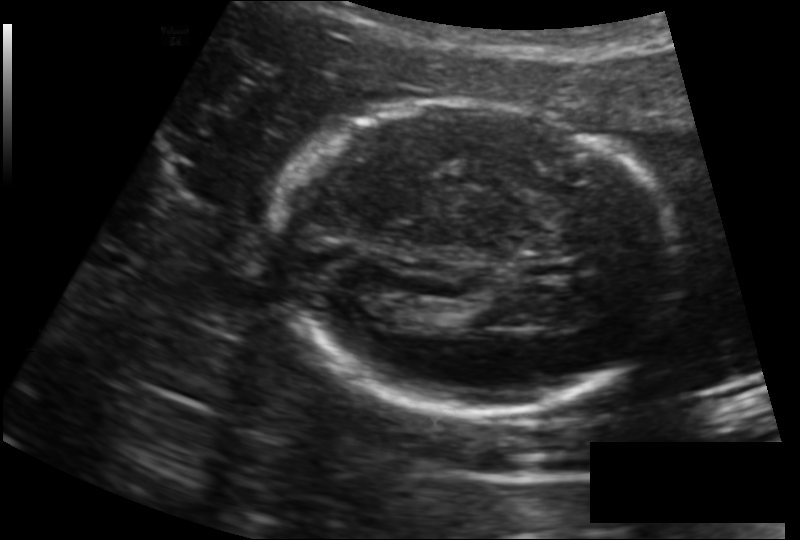
What is the fetal head circumference? Image width is 125.2 mm.

183.8 mm